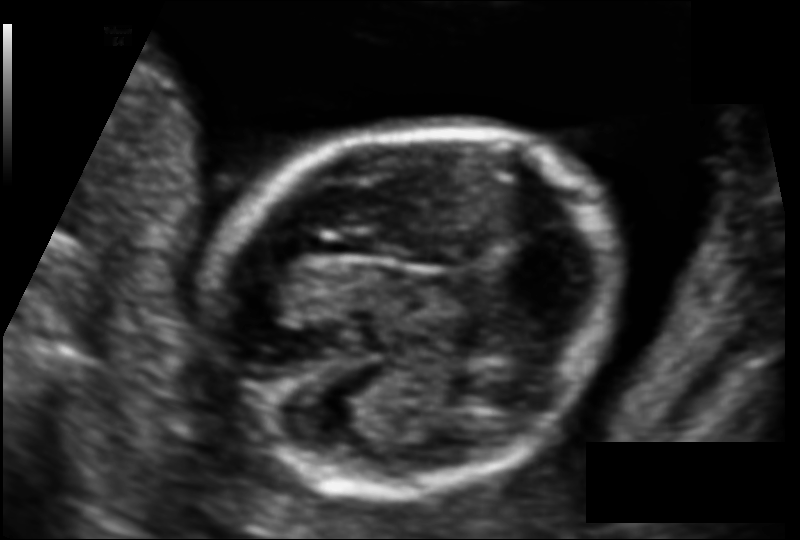
Fetal head ultrasound. Image width: 79.2 mm. Locate the fetal head and, if visible, the cavum septum pellucidum (CSP) and lateral ventricle (LV). Give bounding boxes as [x1,y1,x2,y2].

Head: [206,124,621,491]